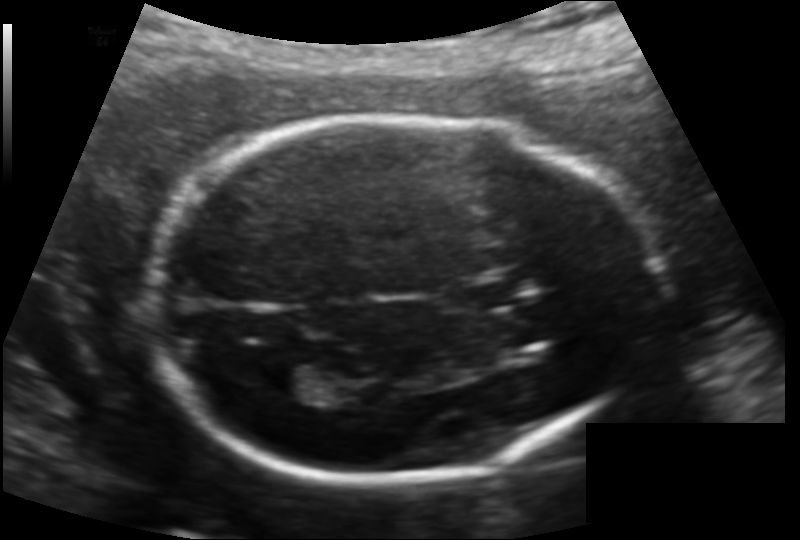
Fetal head ultrasound. Image width: 105.6 mm. Locate the fetal head.

Head: [142,115,660,477]